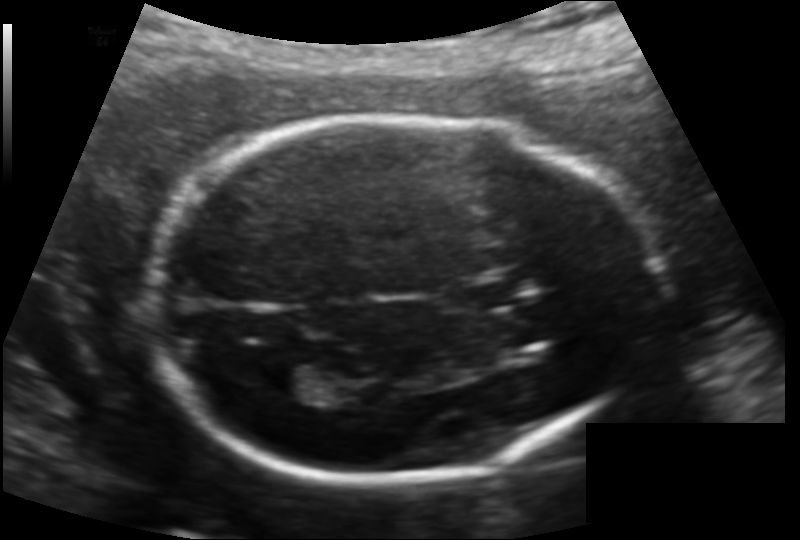
Fetal head ultrasound. Image width: 105.6 mm. Where is the cavum septum pellucidum?

CSP bounding box: [459,264,537,316]